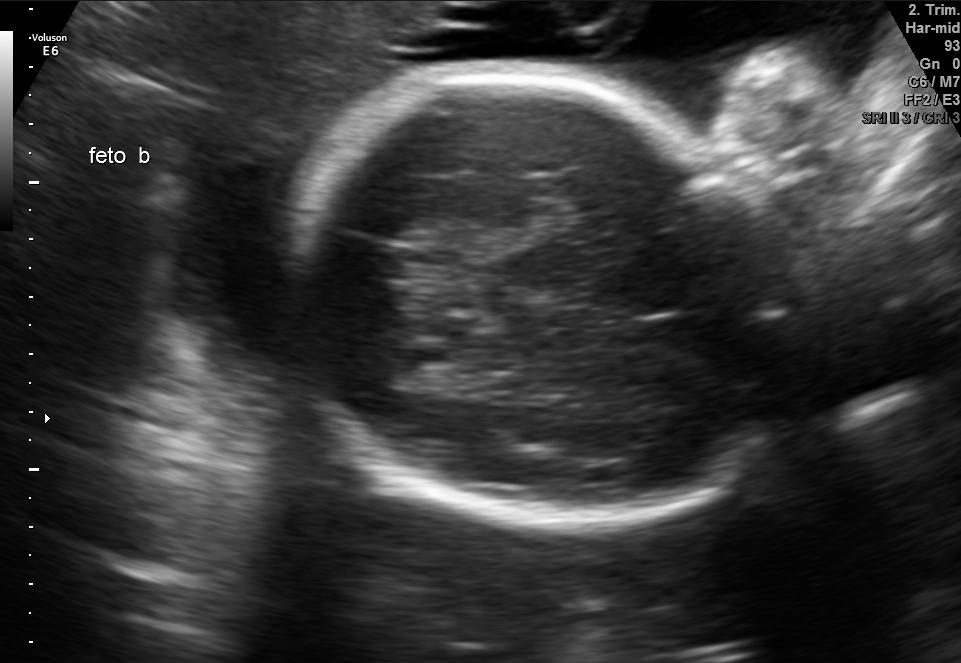
Fetal brain, trans-thalamic plane. Locate the fetal head.

Head: [284,70,796,527]